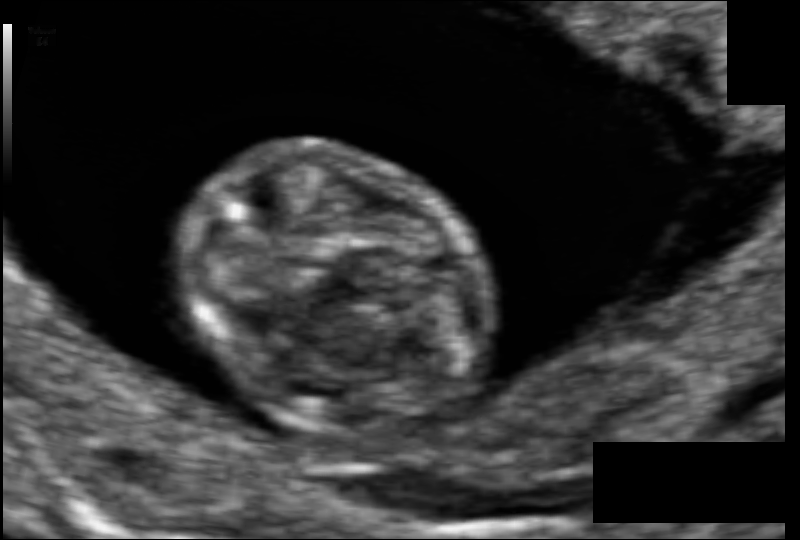
Measure the fetal head circumference shown in this ultrasound image. Image width: 49.0 mm.

Head circumference: 59.8 mm.